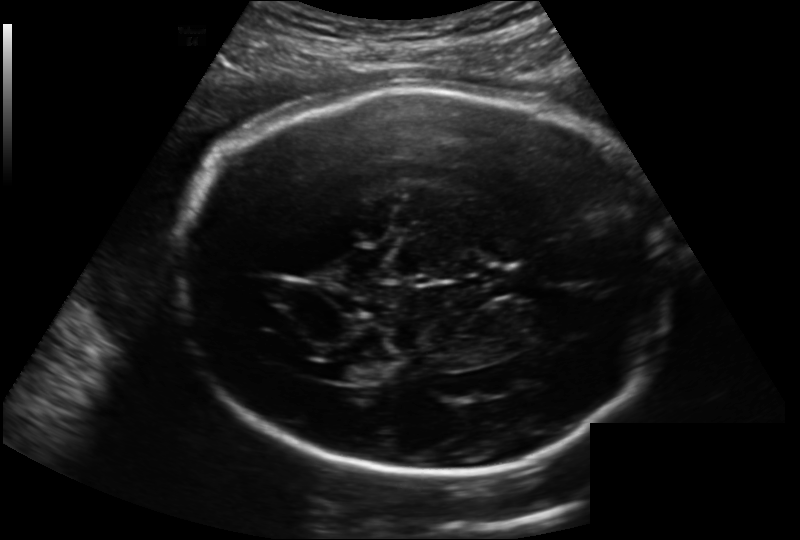
What is the fetal head circumference? Image width is 161.8 mm.

284.7 mm